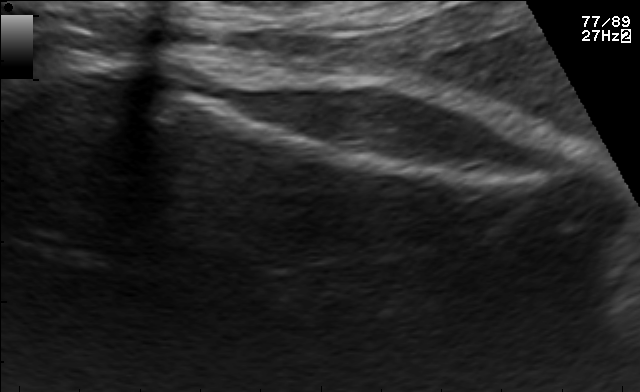
Which standard ultrasound plane is shown: fetal abdomen, fetal brain, fetal femur, fetal thorax, maternal cervix, or other? If it's fetal brain and one of the three standard brain planes (trans-thalamic, trans-cerebellum, trans-ventricular), name which.

Fetal femur